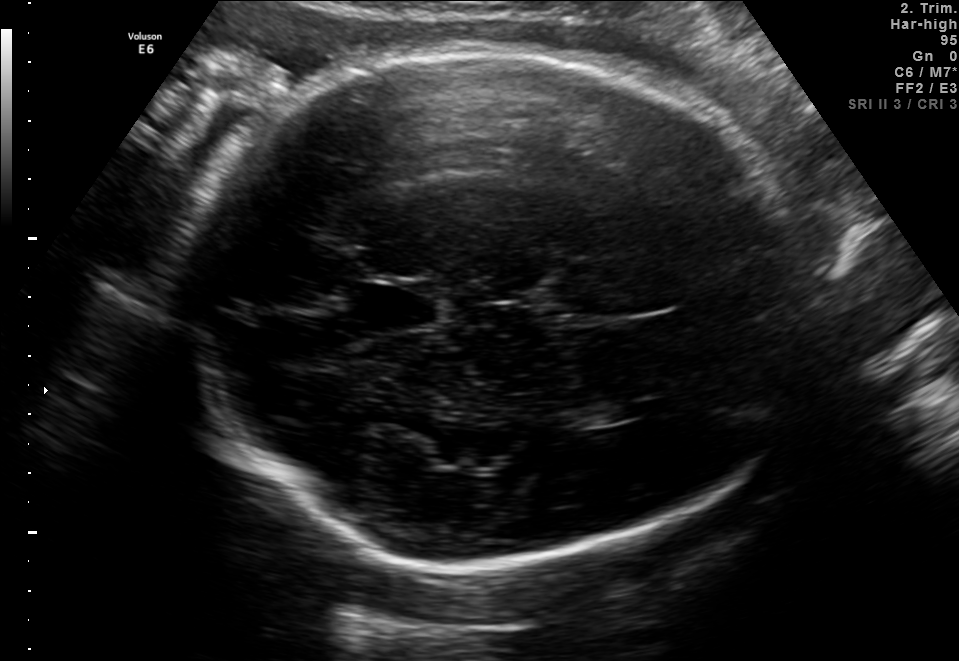
Fetal brain, trans-thalamic plane. Give [x1,y1,x2,y2] bounding boxes for each visible structure among: fetal head, CSP, LV.

Head: [176,47,811,562]
CSP: [359,289,437,326]
Lateral ventricle: [576,397,642,430]